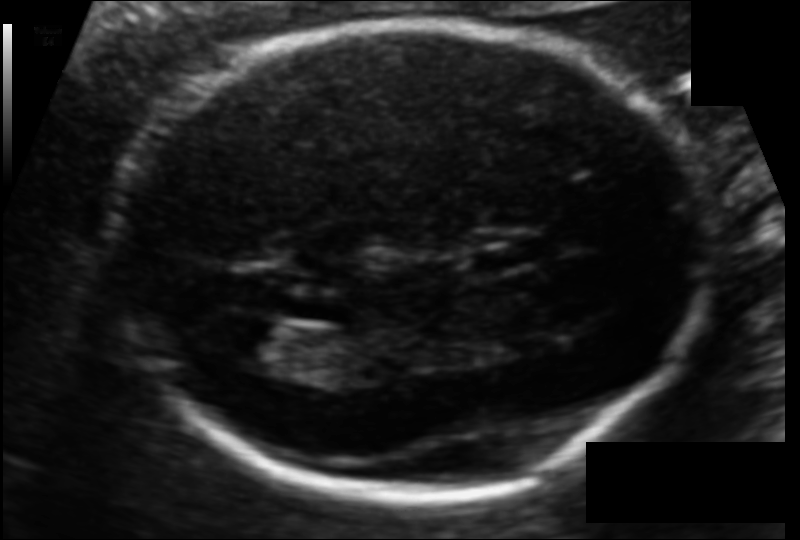
Measure the fetal head circumference shown in this ultrasound image. Image width: 85.1 mm.

Head circumference: 182.9 mm.